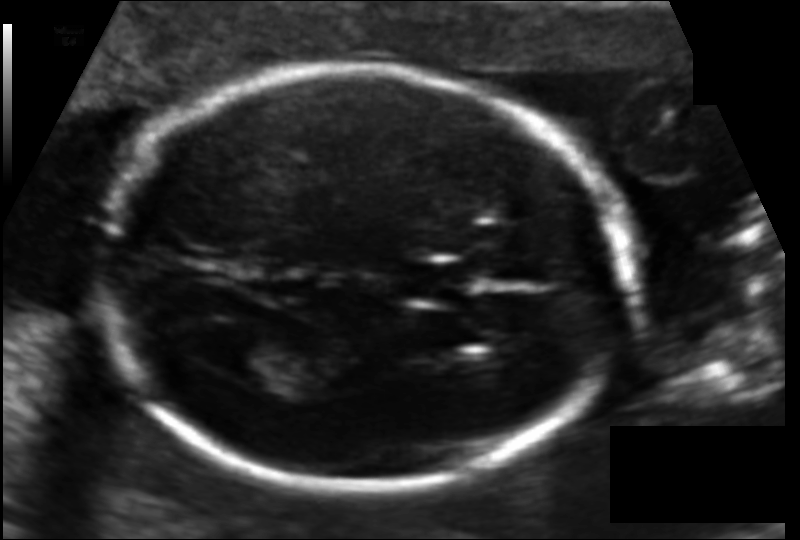
Fetal head ultrasound. Image width: 91.0 mm. Where is the lateral ventricle?

Lateral ventricle bounding box: [202,324,286,387]